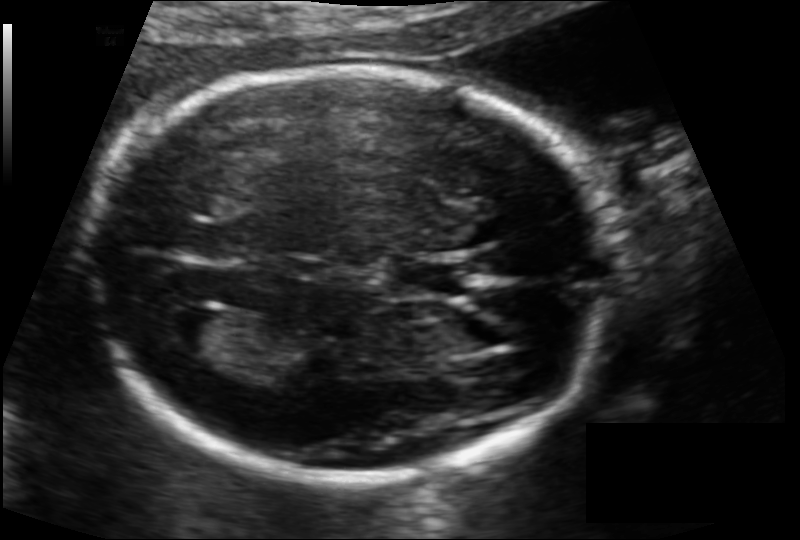
In this fetal head ultrasound, give the bounding box of the lateral ventricle. Image width: 91.1 mm.

[157,302,228,358]